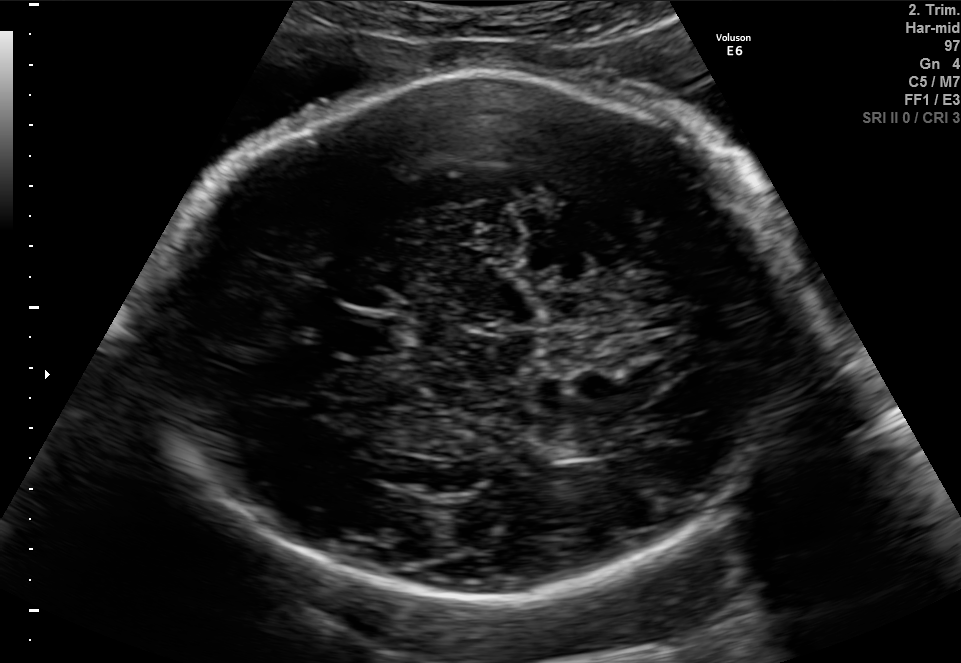
In this fetal brain, trans-thalamic plane, give the bounding box of the lateral ventricle.

[551,434,606,461]